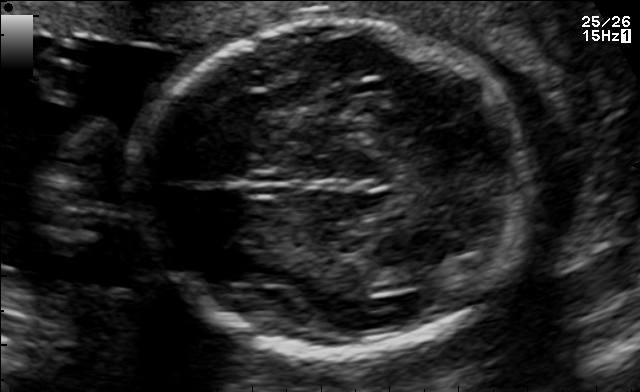
In this fetal brain, trans-thalamic plane, give the bounding box of the fetal head.

[137,23,523,354]